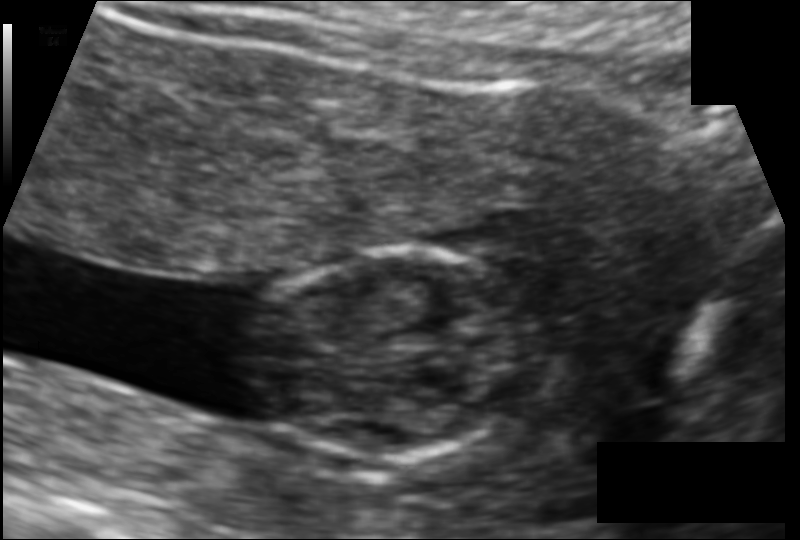
Measure the fetal head circumference shown in this ultrasound image. Image width: 84.2 mm.

Head circumference: 86.4 mm.